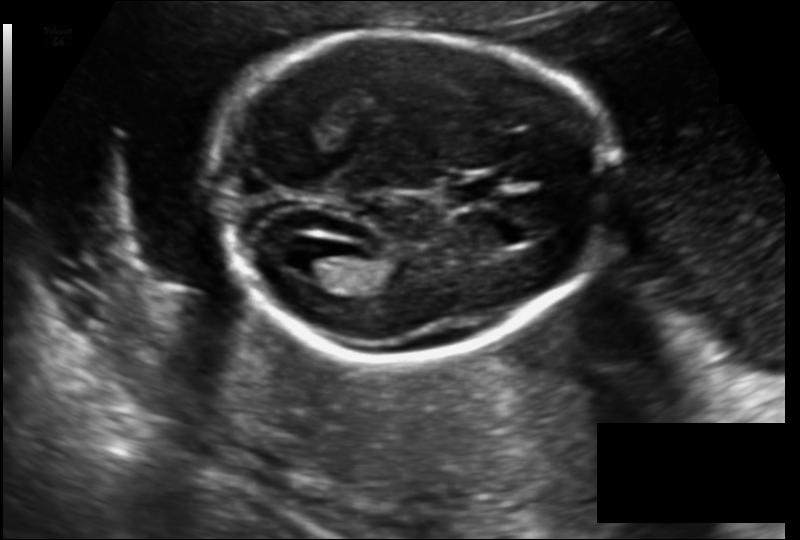
Fetal head ultrasound. Image width: 113.3 mm. Where is the lateral ventricle?

Lateral ventricle bounding box: [281,238,347,289]